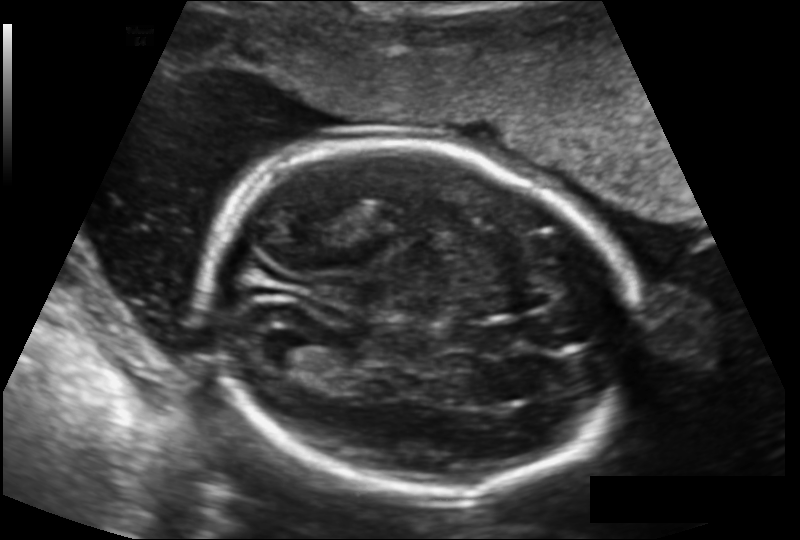
Estimate the fetal head circumference from this 2D ultrasound.

Head circumference: 183.7 mm (image width 114.2 mm).